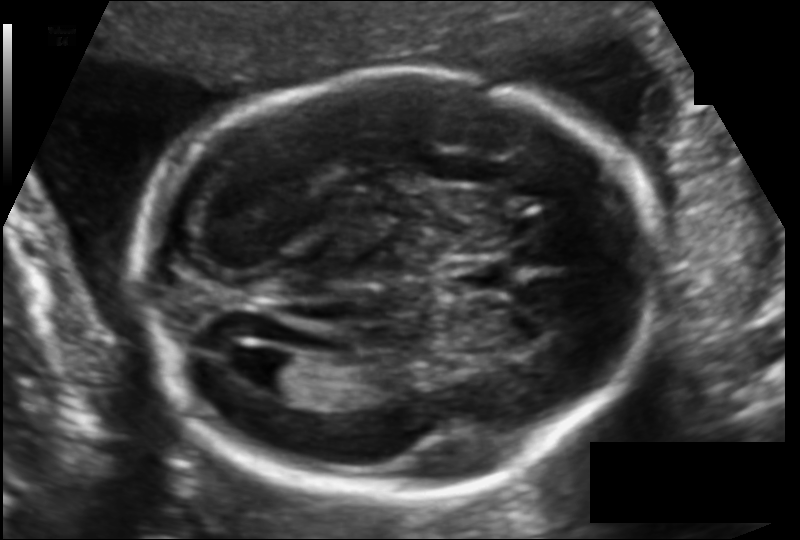
In this fetal head ultrasound, give bounding boxes for the head outline, cavum septum pellucidum (CSP), and lateral ventricle (LV), where visible. Image width: 97.1 mm.

Head: [138,70,659,491]
CSP: [450,258,508,292]
Lateral ventricle: [246,345,309,394]